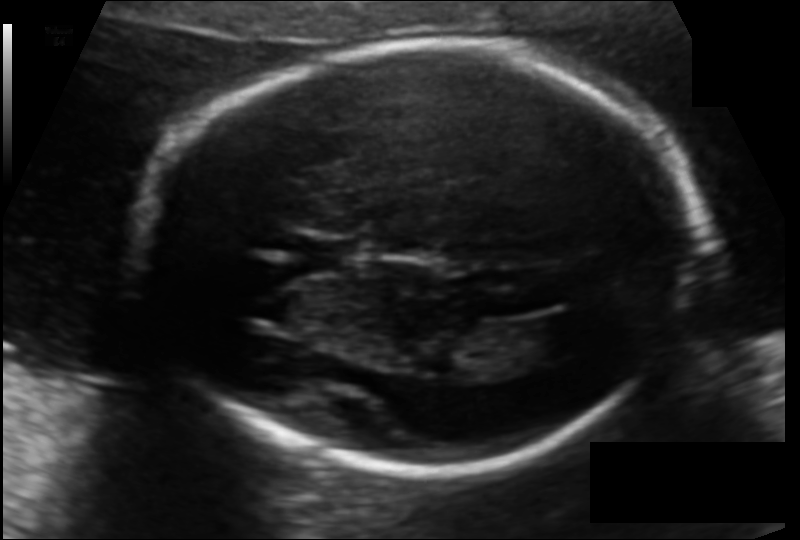
Fetal head ultrasound. Image width: 97.4 mm. Give [x1,y1,x2,y2] bounding boxes for each visible structure among: fetal head, CSP, LV.

Head: [142,46,697,470]
CSP: [302,236,360,274]
Lateral ventricle: [512,309,589,365]